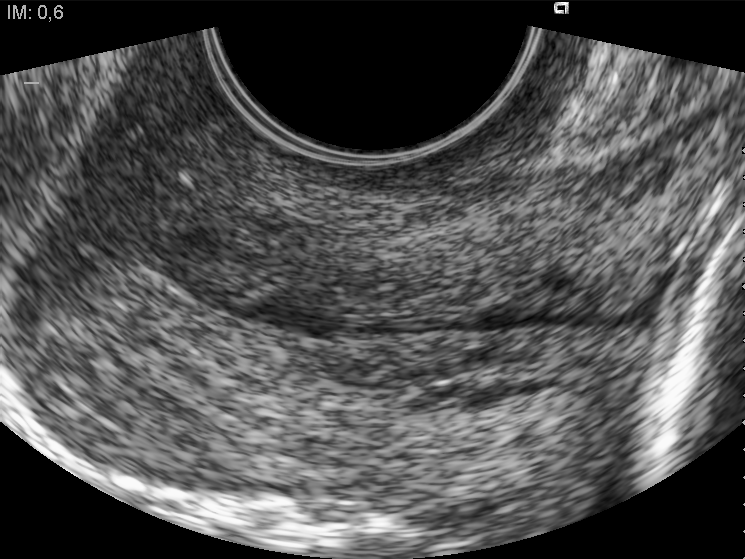
This is a 2D ultrasound frame. Does it show fetal abdomen, fetal brain, fetal femur, fetal thorax, maternal cervix, or other? If it's fetal brain and one of the three standard brain planes (trans-thalamic, trans-cerebellum, trans-ventricular), name which.

Maternal cervix